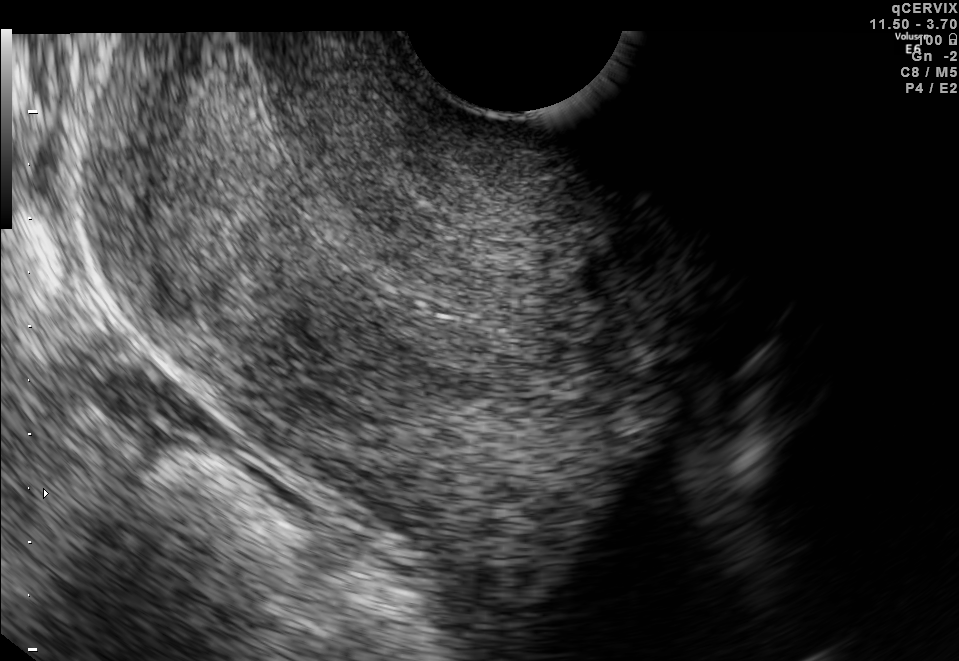
This is a 2D ultrasound frame. Does it show fetal abdomen, fetal brain, fetal femur, fetal thorax, maternal cervix, or other? If it's fetal brain and one of the three standard brain planes (trans-thalamic, trans-cerebellum, trans-ventricular), name which.

Maternal cervix